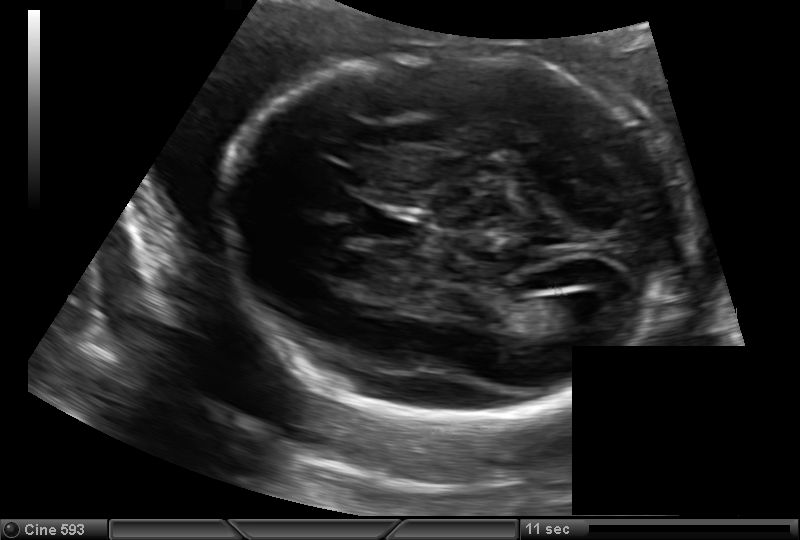
Fetal head ultrasound. Image width: 115.2 mm. Give [x1,y1,x2,y2] bounding boxes for each visible structure among: fetal head, CSP, LV.

Head: [221,52,684,417]
CSP: [366,207,431,247]
Lateral ventricle: [535,292,598,332]